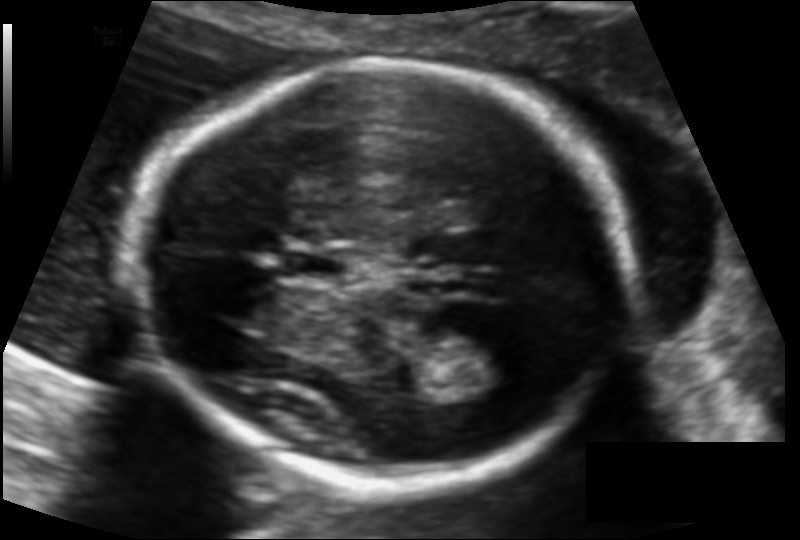
From this fetal ultrasound, estimate the head circumference (image width 90.8 mm).

Head circumference: 171.2 mm.